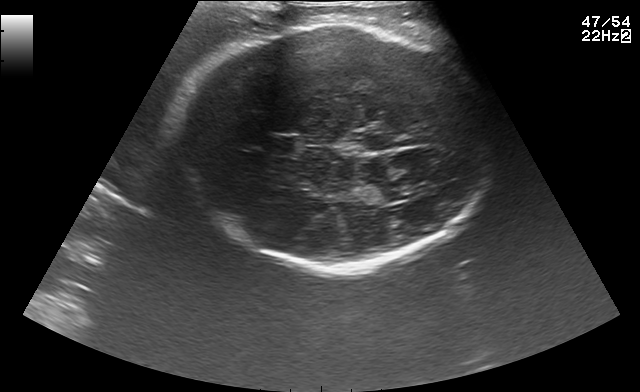
In this fetal brain, trans-thalamic plane, give the bounding box of the cavum septum pellucidum.

[266,136,295,153]